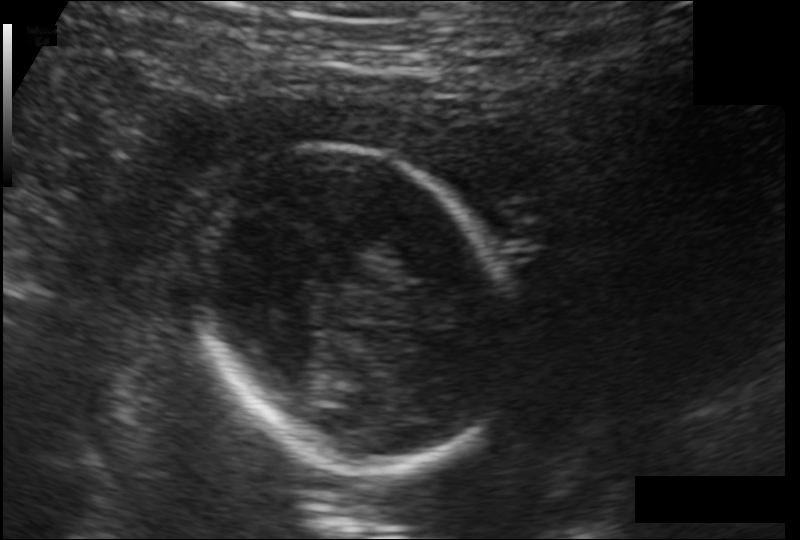
Fetal head ultrasound. Image width: 116.5 mm. Give [x1,y1,x2,y2] bounding boxes for each visible structure among: fetal head, CSP, LV.

Head: [189,147,526,465]